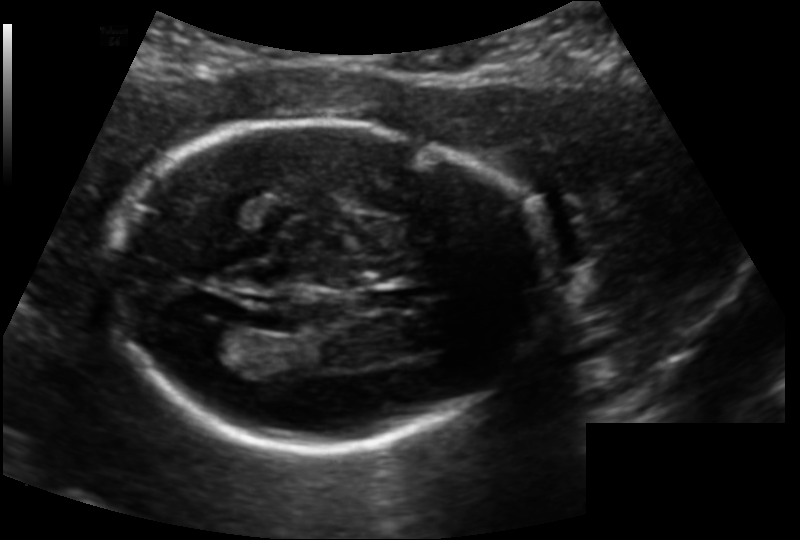
Fetal head ultrasound. Image width: 111.5 mm. Locate the fetal head and, if visible, the cavum septum pellucidum (CSP) and lateral ventricle (LV). Give bounding boxes as [x1,y1,x2,y2].

Head: [108,120,545,449]
CSP: [367,289,418,310]
Lateral ventricle: [184,318,242,358]